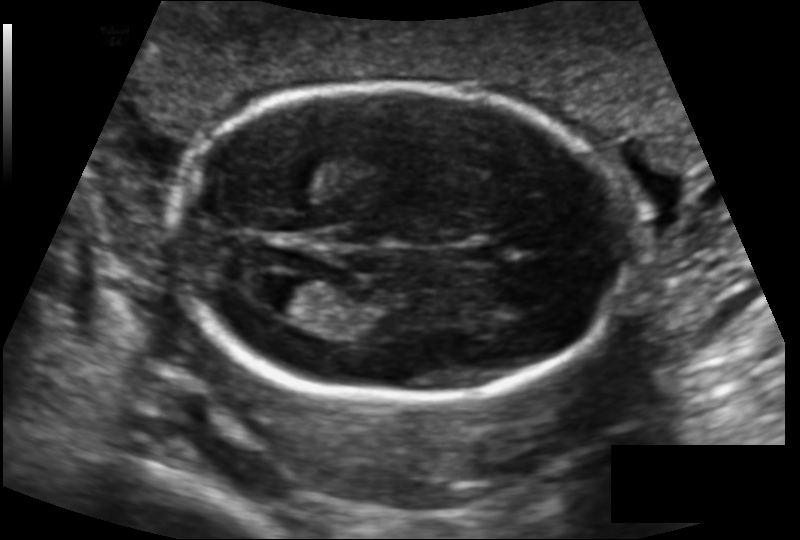
Fetal head ultrasound. Image width: 104.8 mm. Locate the fetal head and, if visible, the cavum septum pellucidum (CSP) and lateral ventricle (LV). Give bounding boxes as [x1,y1,x2,y2].

Head: [173,83,634,400]
Lateral ventricle: [248,269,327,321]